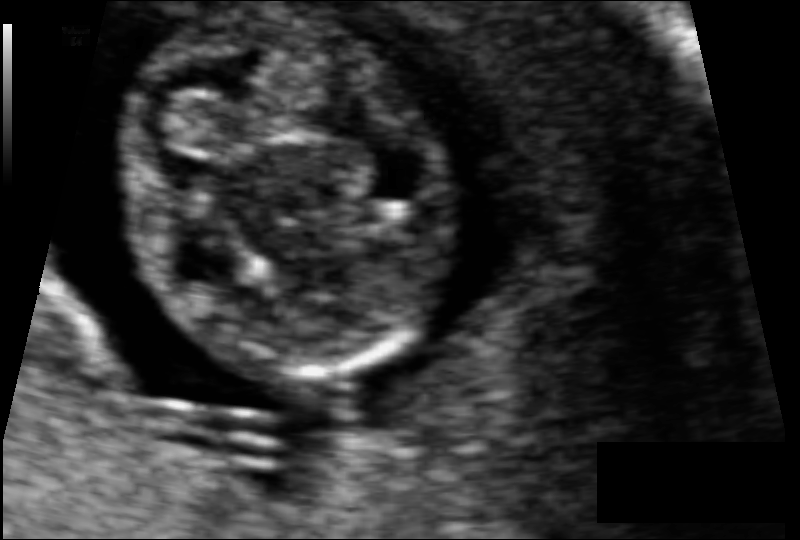
Fetal head ultrasound. Image width: 49.6 mm. Locate the fetal head.

Head: [118,5,450,382]